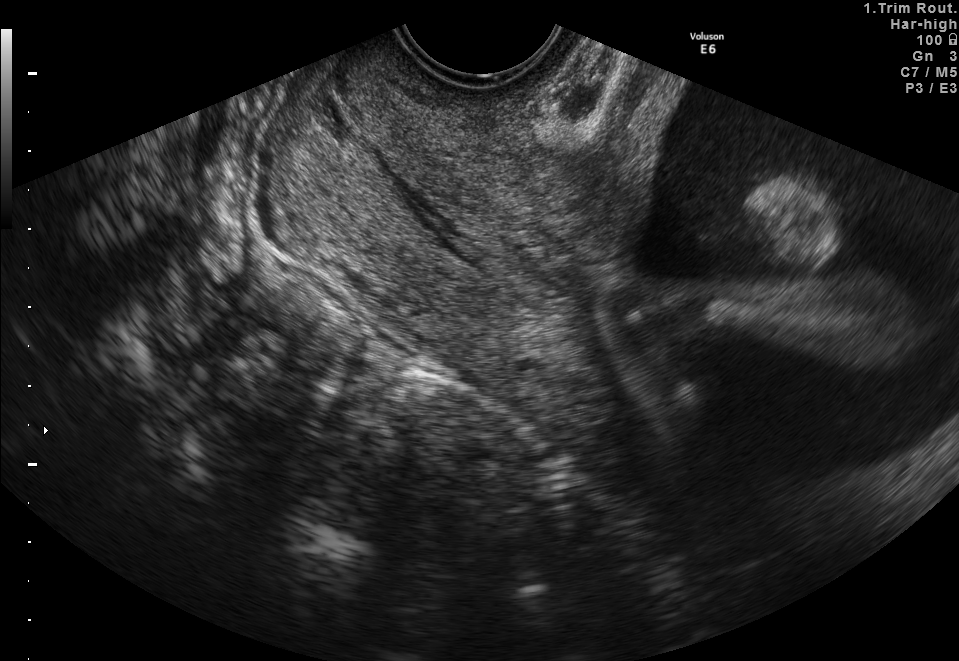
Classify this ultrasound image as one of these — fetal abdomen, fetal brain, fetal femur, fetal thorax, maternal cervix, or other. If it's fetal brain and one of the three standard brain planes (trans-thalamic, trans-cerebellum, trans-ventricular), name which.

Maternal cervix